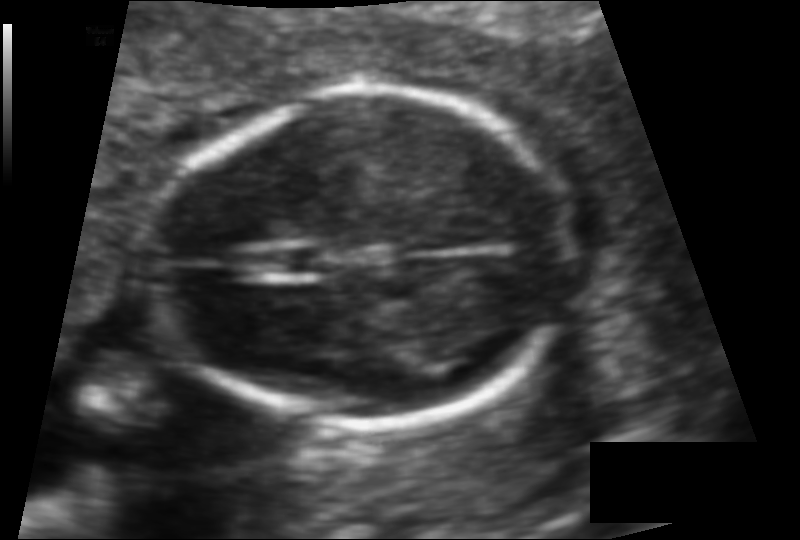
Fetal head ultrasound. Image width: 75.5 mm. Give [x1,y1,x2,y2] bounding boxes for each visible structure among: fetal head, CSP, LV.

Head: [163,91,562,426]
CSP: [269,248,332,273]